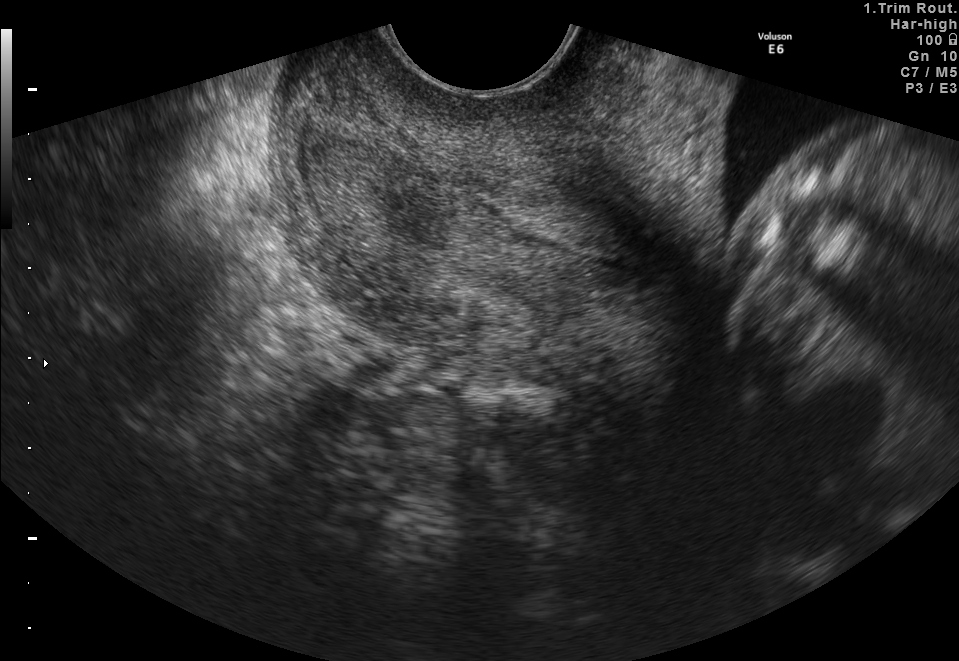
Classify this ultrasound image as one of these — fetal abdomen, fetal brain, fetal femur, fetal thorax, maternal cervix, or other. If it's fetal brain and one of the three standard brain planes (trans-thalamic, trans-cerebellum, trans-ventricular), name which.

Maternal cervix